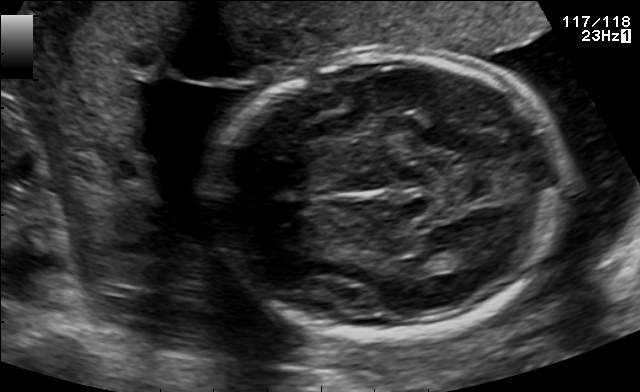
Fetal brain, trans-thalamic plane. Where is the lateral ventricle?

Lateral ventricle bounding box: [415,242,473,278]